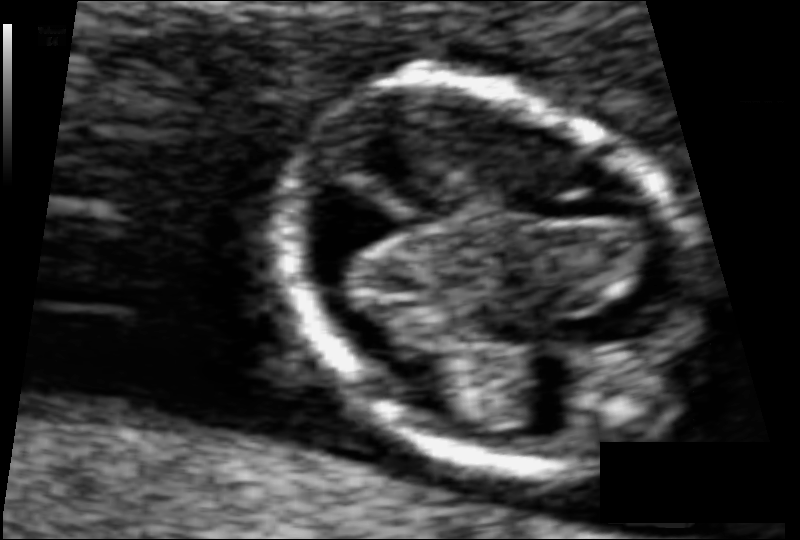
What is the fetal head circumference? Image width is 46.0 mm.

76.1 mm